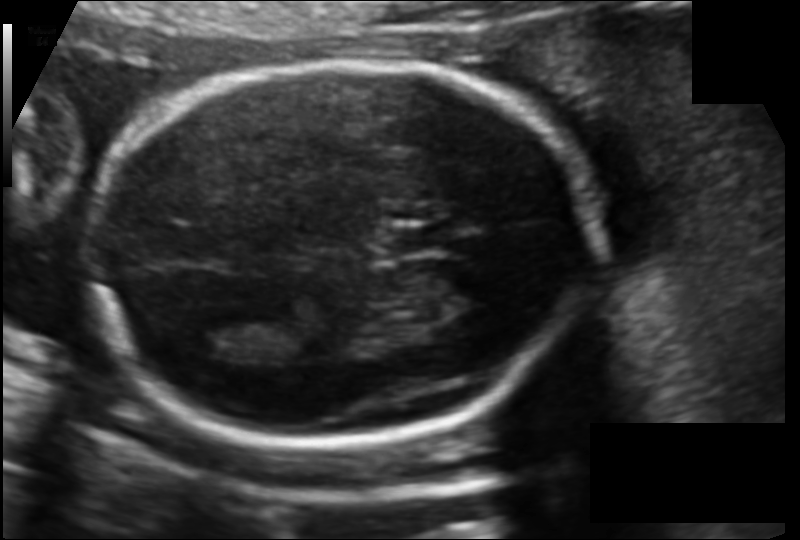
In this fetal head ultrasound, give the bounding box of the fetal head. Image width: 96.2 mm.

[85,64,600,440]